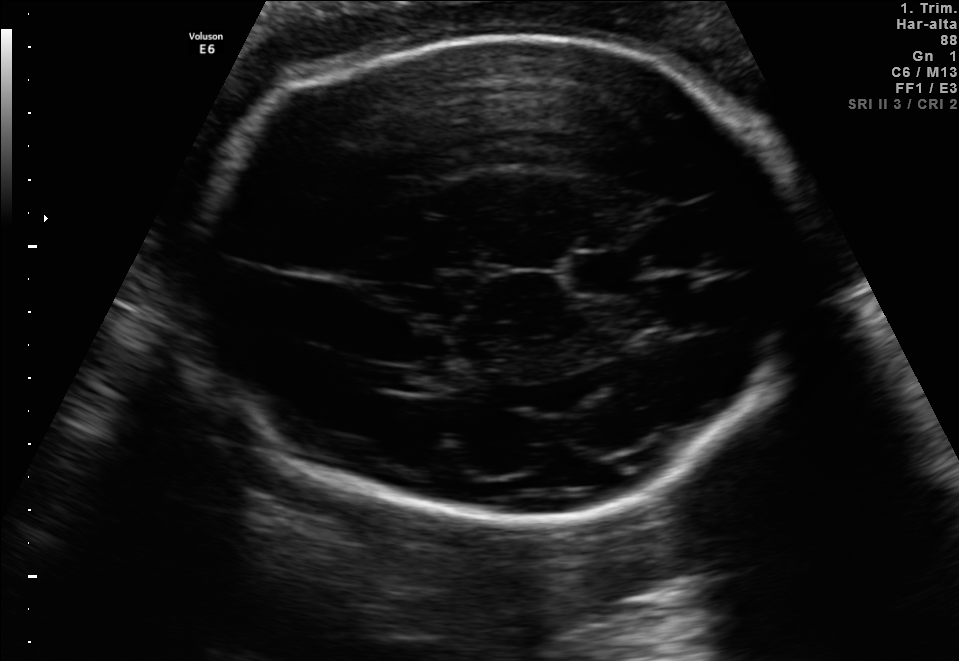
Classify this ultrasound image as one of these — fetal abdomen, fetal brain, fetal femur, fetal thorax, maternal cervix, or other. If it's fetal brain and one of the three standard brain planes (trans-thalamic, trans-cerebellum, trans-ventricular), name which.

Fetal brain (trans-thalamic plane)